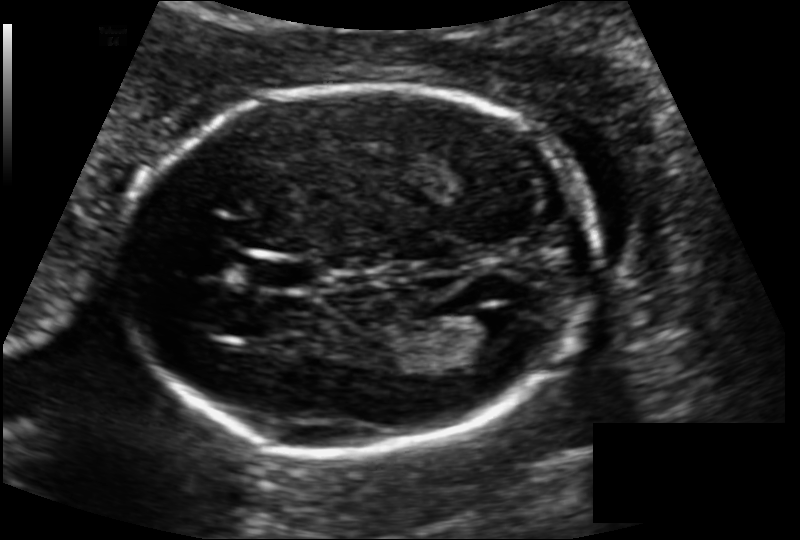
Estimate the fetal head circumference from this 2D ultrasound.

Head circumference: 170.1 mm (image width 99.0 mm).